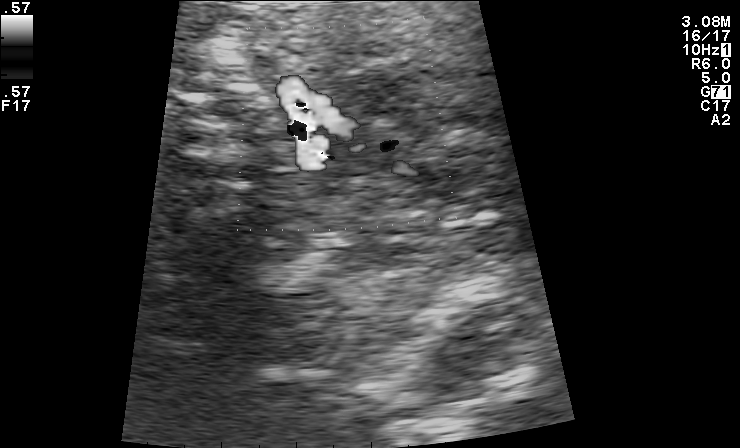
Identify the standard plane in this ultrasound image: fetal abdomen, fetal brain, fetal femur, fetal thorax, maternal cervix, or other. If it's fetal brain and one of the three standard brain planes (trans-thalamic, trans-cerebellum, trans-ventricular), name which.

Other